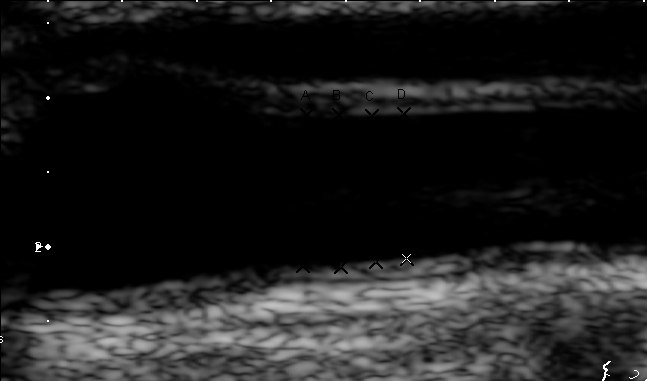
Which standard ultrasound plane is shown: fetal abdomen, fetal brain, fetal femur, fetal thorax, maternal cervix, or other? If it's fetal brain and one of the three standard brain planes (trans-thalamic, trans-cerebellum, trans-ventricular), name which.

Other